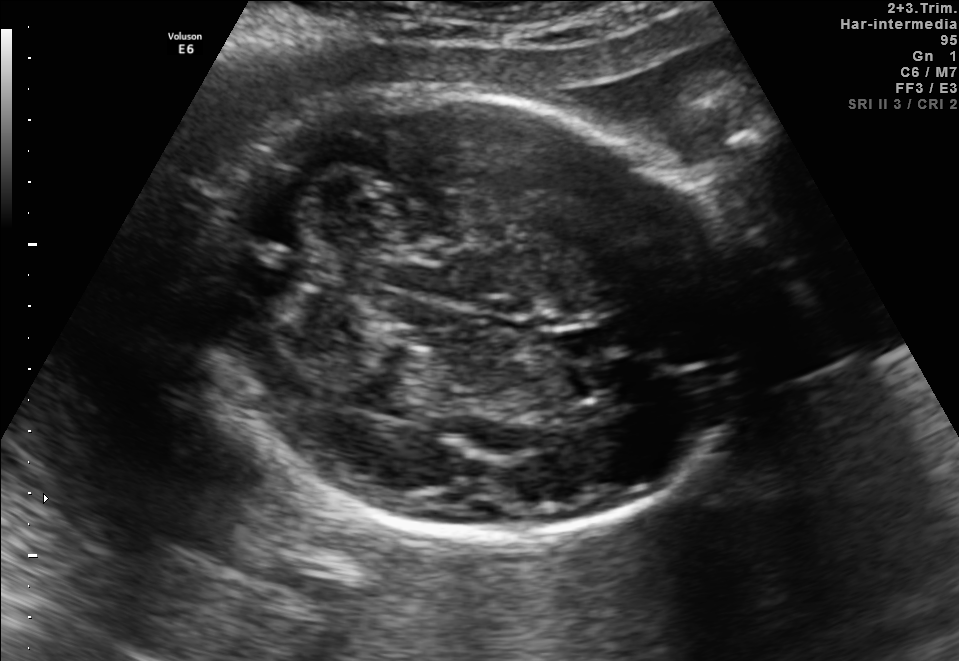
In this fetal brain, trans-cerebellum plane, give the bounding box of the fetal head.

[189,90,750,539]